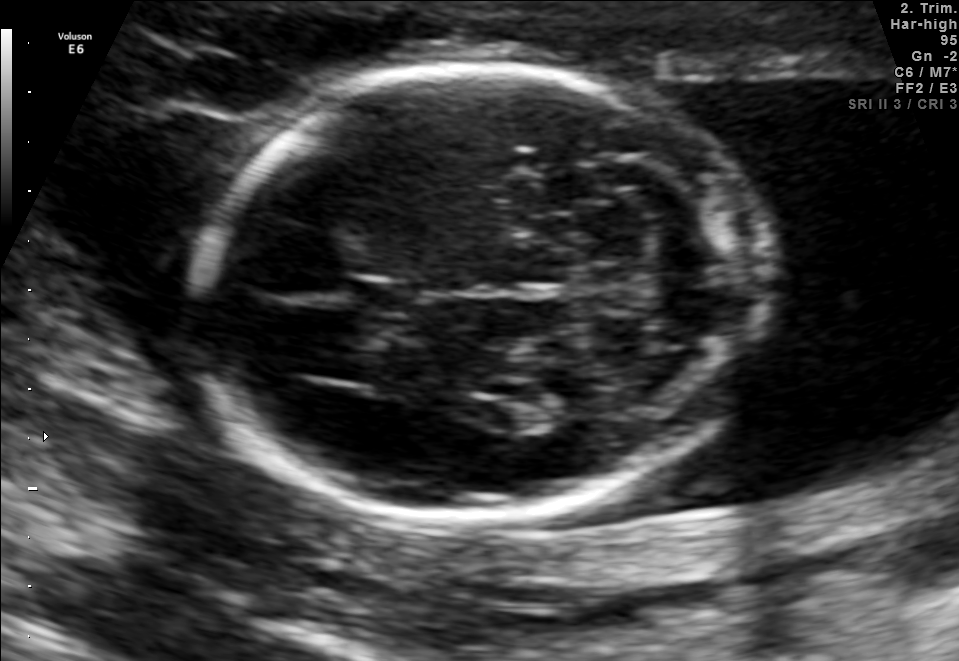
In this fetal brain, trans-cerebellum plane, give the bounding box of the cavum septum pellucidum.

[355,277,412,317]